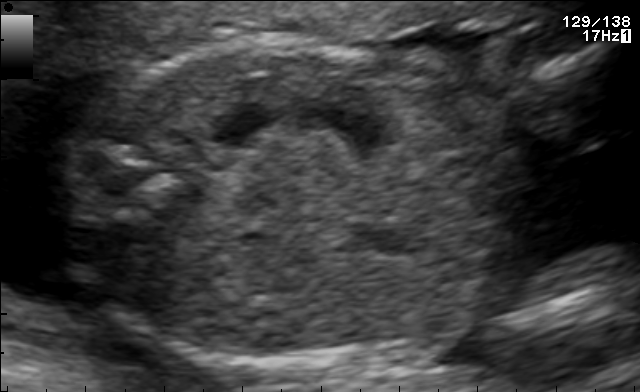
Which standard ultrasound plane is shown: fetal abdomen, fetal brain, fetal femur, fetal thorax, maternal cervix, or other? If it's fetal brain and one of the three standard brain planes (trans-thalamic, trans-cerebellum, trans-ventricular), name which.

Fetal abdomen